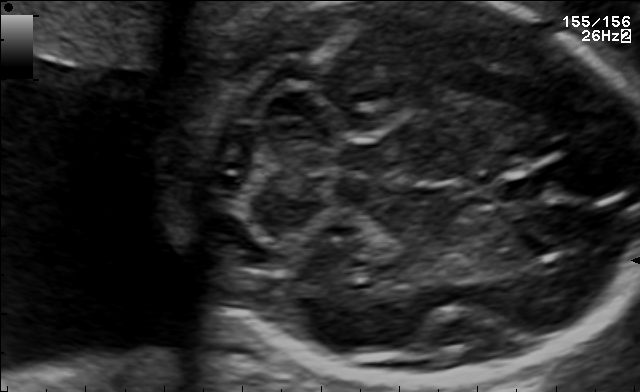
Fetal brain, trans-cerebellum plane. Locate the cavum septum pellucidum.

CSP: [495,171,549,206]